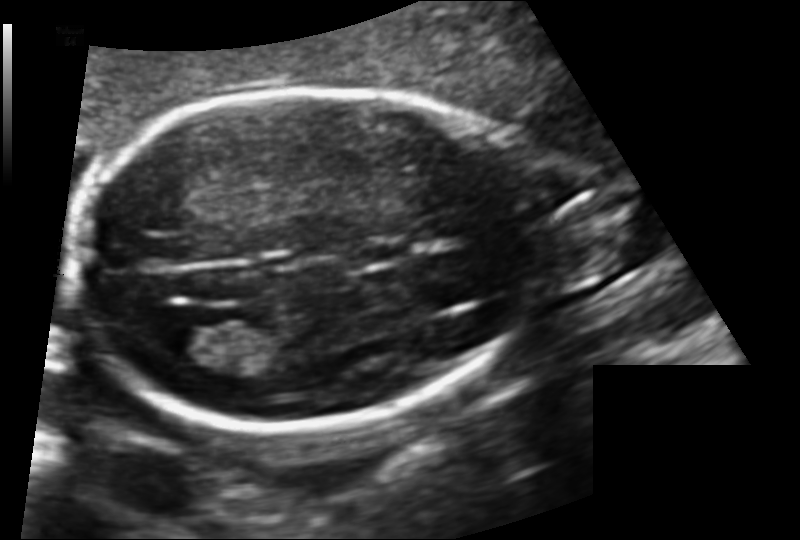
In this fetal head ultrasound, give bounding boxes for the head outline, cavum septum pellucidum (CSP), and lateral ventricle (LV), where visible. Image width: 102.4 mm.

Head: [80,90,545,427]
Lateral ventricle: [167,319,246,363]